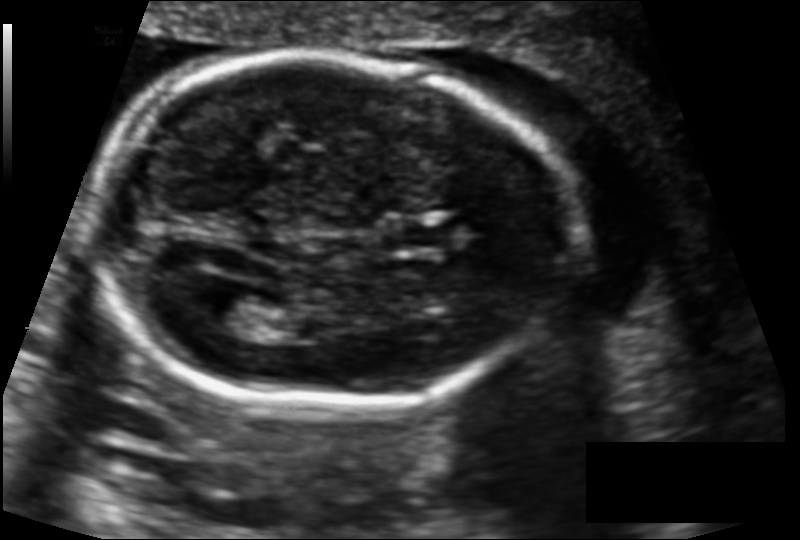
Measure the fetal head circumference shown in this ultrasound image. Image width: 97.4 mm.

Head circumference: 165.6 mm.